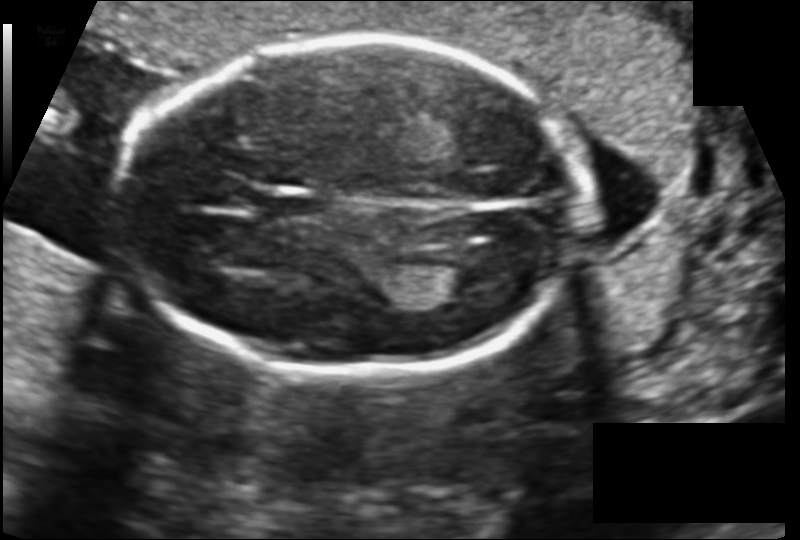
Fetal head ultrasound. Image width: 102.7 mm. Locate the fetal head.

Head: [123,38,584,378]